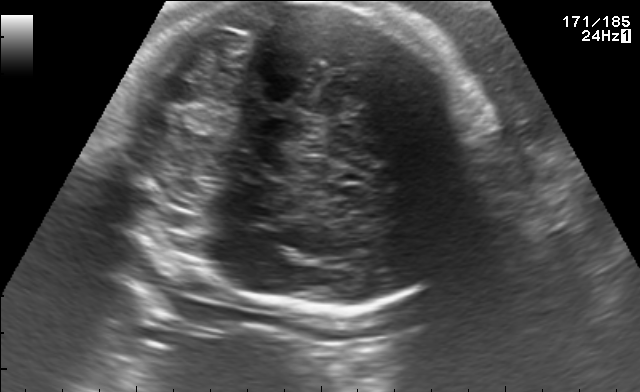
Fetal brain, trans-cerebellum plane. Locate the fetal head and, if visible, the cavum septum pellucidum (CSP) and lateral ventricle (LV). Give bounding boxes as [x1,y1,x2,y2].

Head: [115,2,500,312]